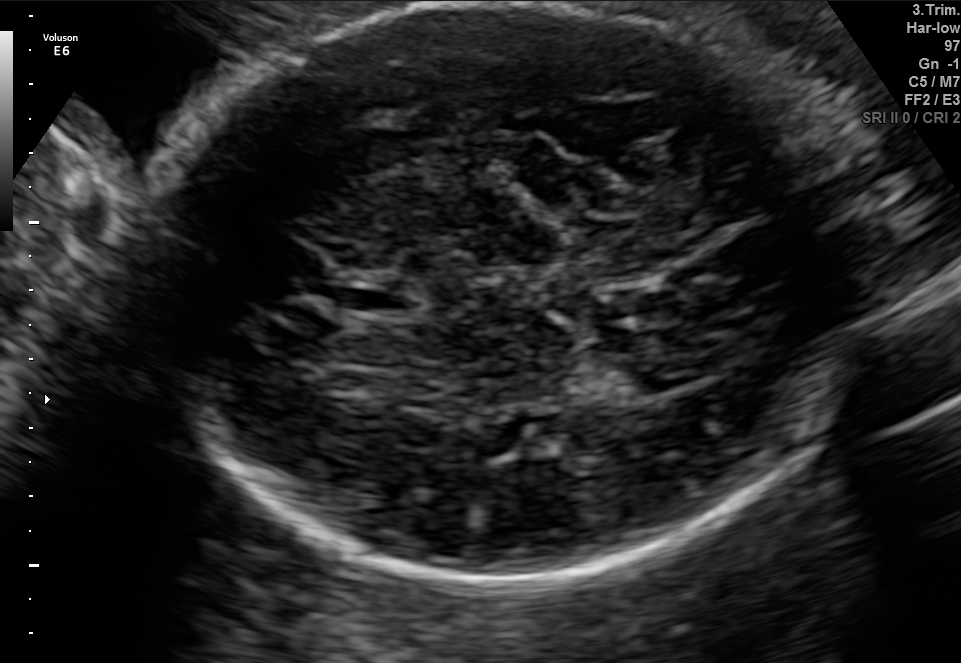
In this fetal brain, trans-thalamic plane, give the bounding box of the cavum septum pellucidum.

[337,282,419,312]